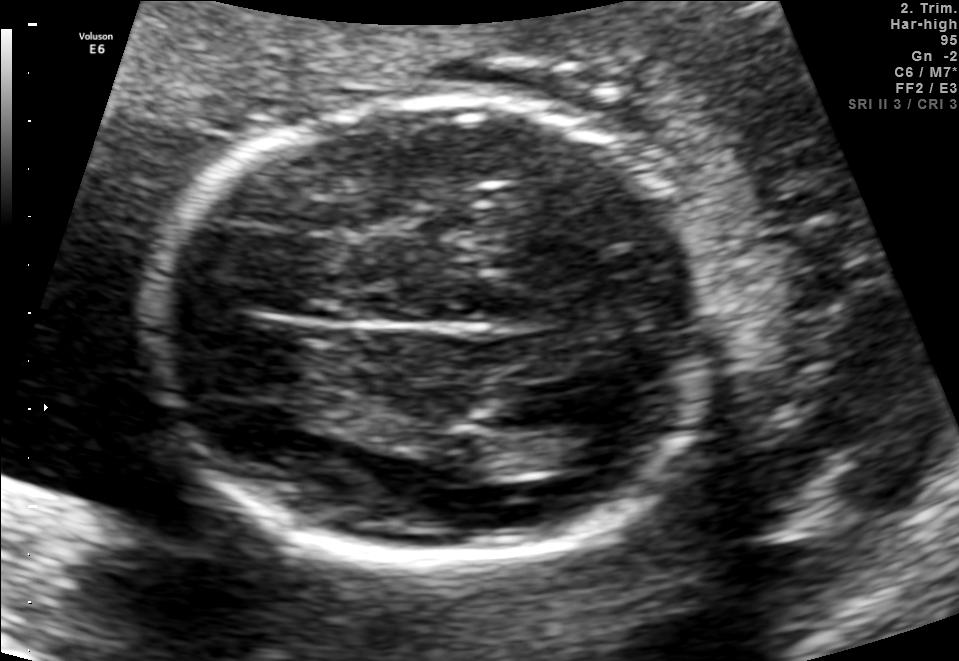
In this fetal brain, trans-thalamic plane, give the bounding box of the lateral ventricle.

[539,421,636,477]